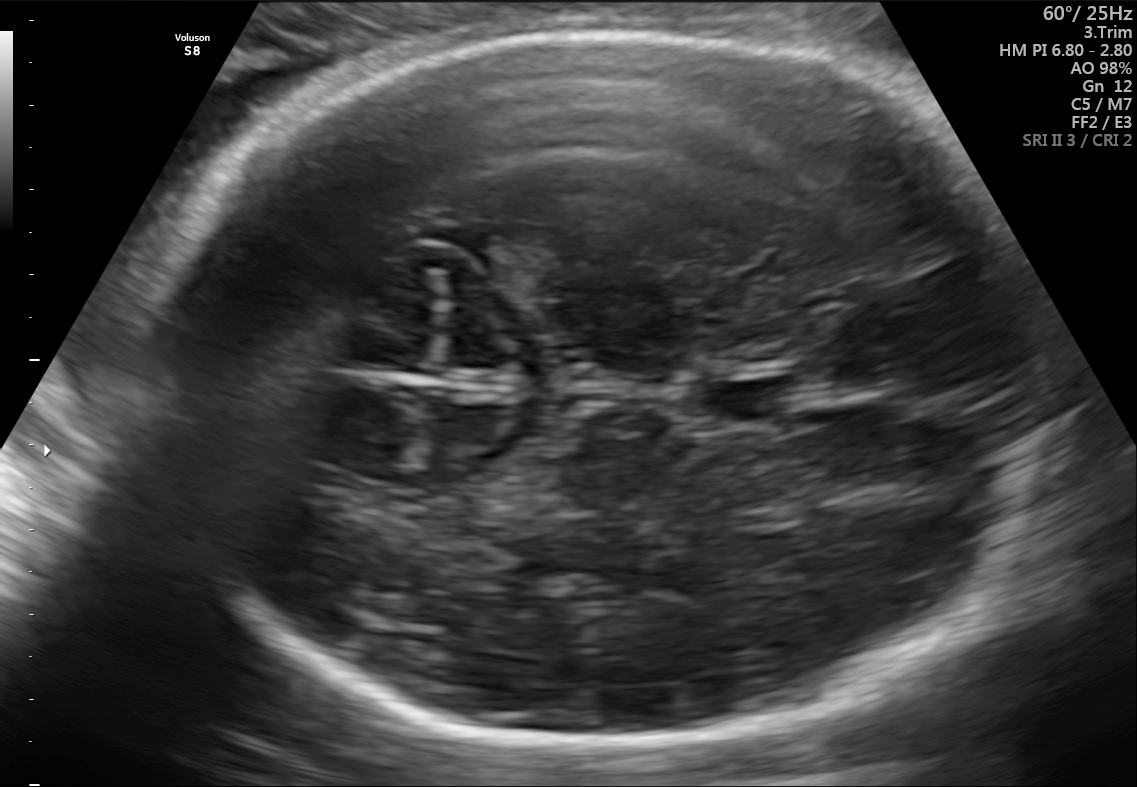
In this fetal brain, trans-thalamic plane, give bounding boxes for the head outline, cavum septum pellucidum (CSP), and lateral ventricle (LV), where visible.

Head: [120,29,1055,749]
CSP: [703,372,804,426]